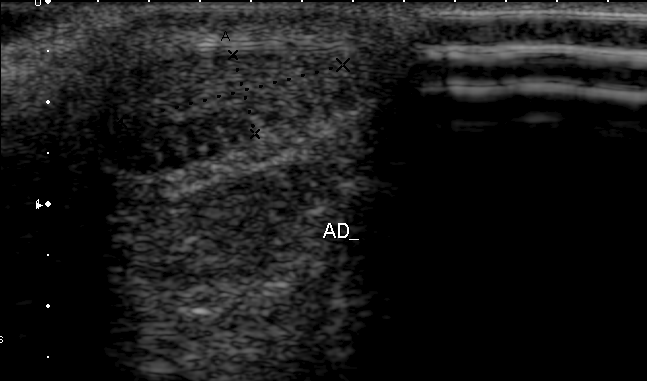
Classify this ultrasound image as one of these — fetal abdomen, fetal brain, fetal femur, fetal thorax, maternal cervix, or other. If it's fetal brain and one of the three standard brain planes (trans-thalamic, trans-cerebellum, trans-ventricular), name which.

Other